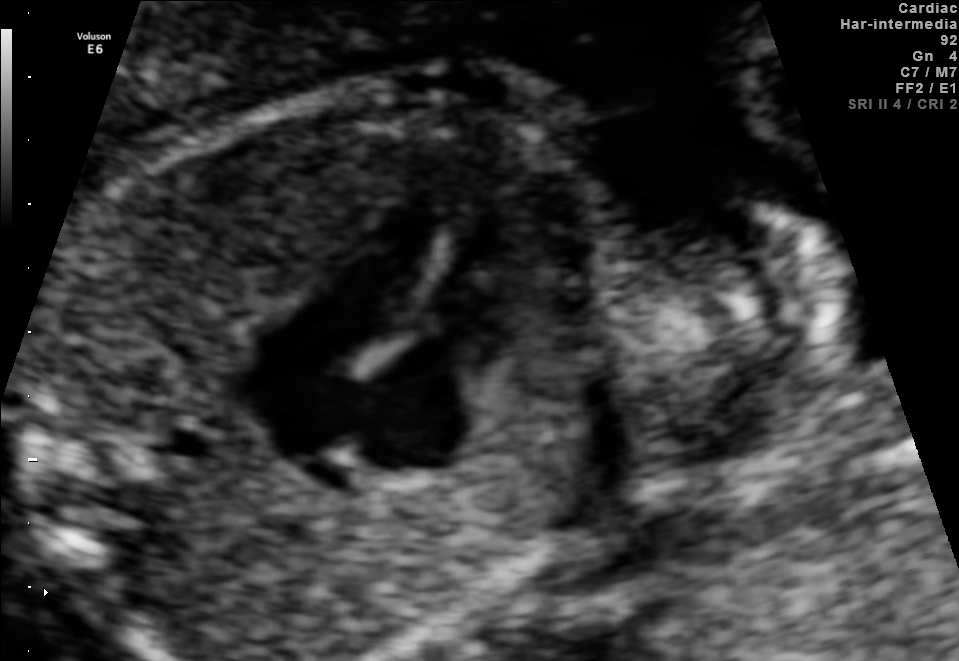
This is a 2D ultrasound frame. Does it show fetal abdomen, fetal brain, fetal femur, fetal thorax, maternal cervix, or other? If it's fetal brain and one of the three standard brain planes (trans-thalamic, trans-cerebellum, trans-ventricular), name which.

Fetal thorax